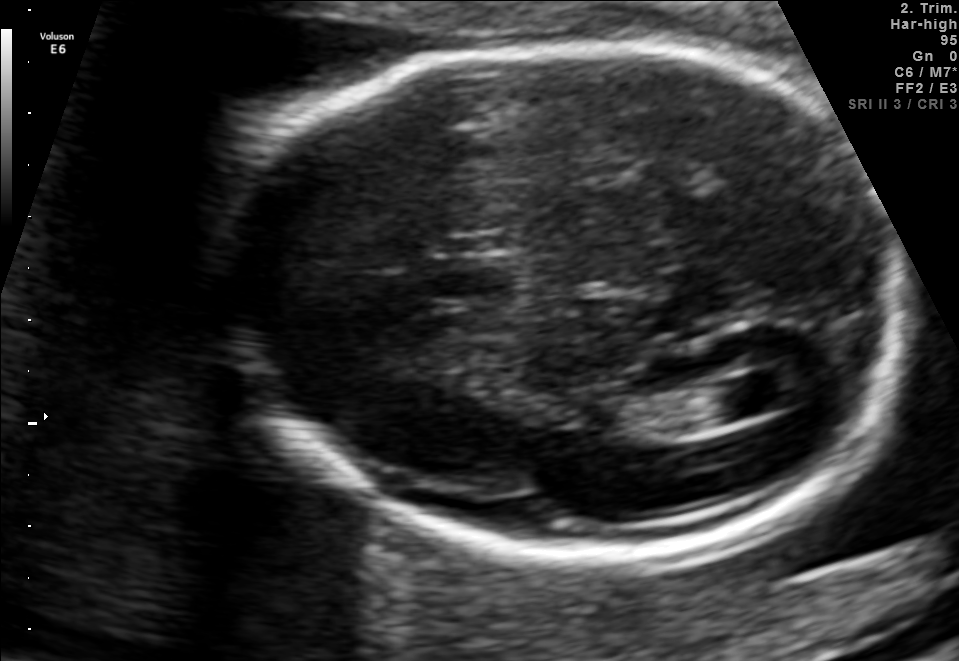
Fetal brain, trans-ventricular plane. Locate the lateral ventricle.

Lateral ventricle: [701,361,806,430]